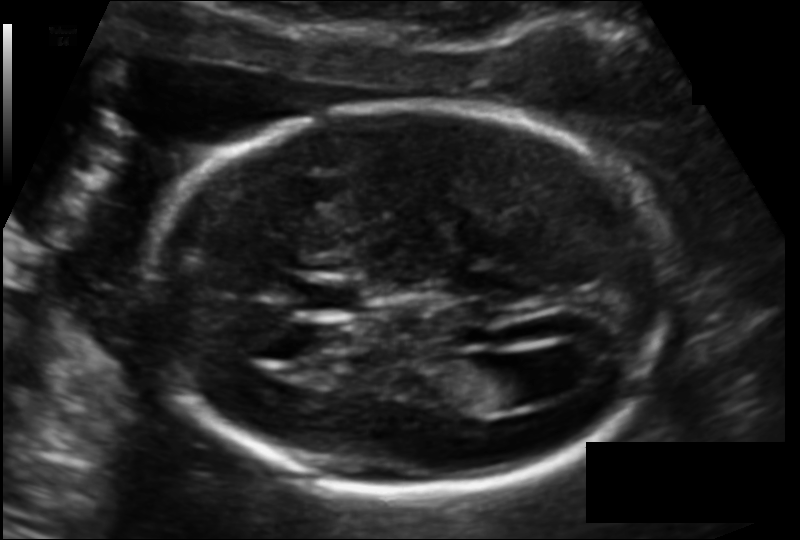
From this fetal ultrasound, estimate the head circumference (image width 94.5 mm).

Head circumference: 171.7 mm.